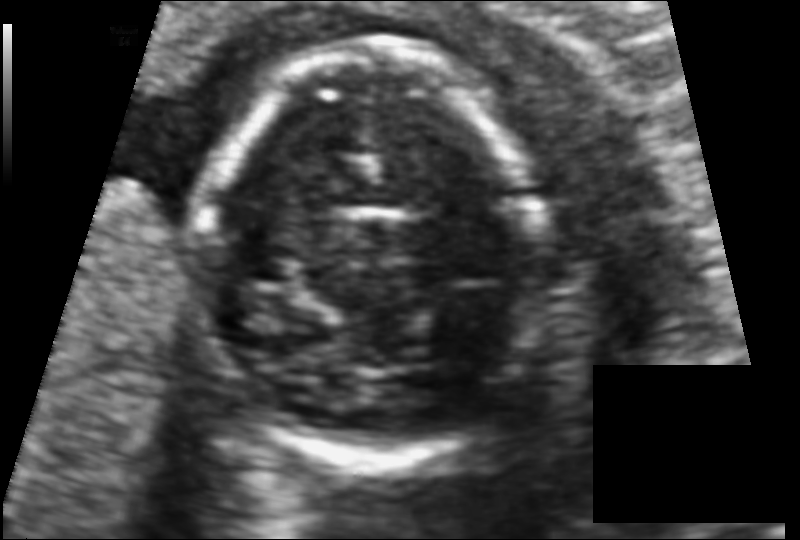
In this fetal head ultrasound, give bounding boxes for the head outline, cavum septum pellucidum (CSP), and lateral ventricle (LV), where visible. Image width: 74.5 mm.

Head: [205,42,541,457]